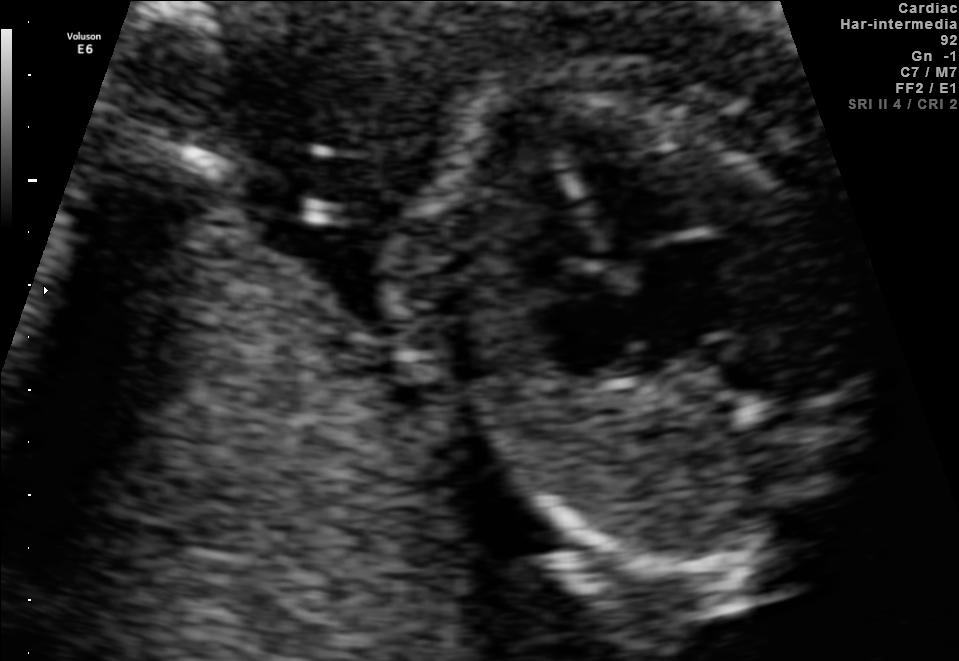
Classify this ultrasound image as one of these — fetal abdomen, fetal brain, fetal femur, fetal thorax, maternal cervix, or other. If it's fetal brain and one of the three standard brain planes (trans-thalamic, trans-cerebellum, trans-ventricular), name which.

Fetal thorax